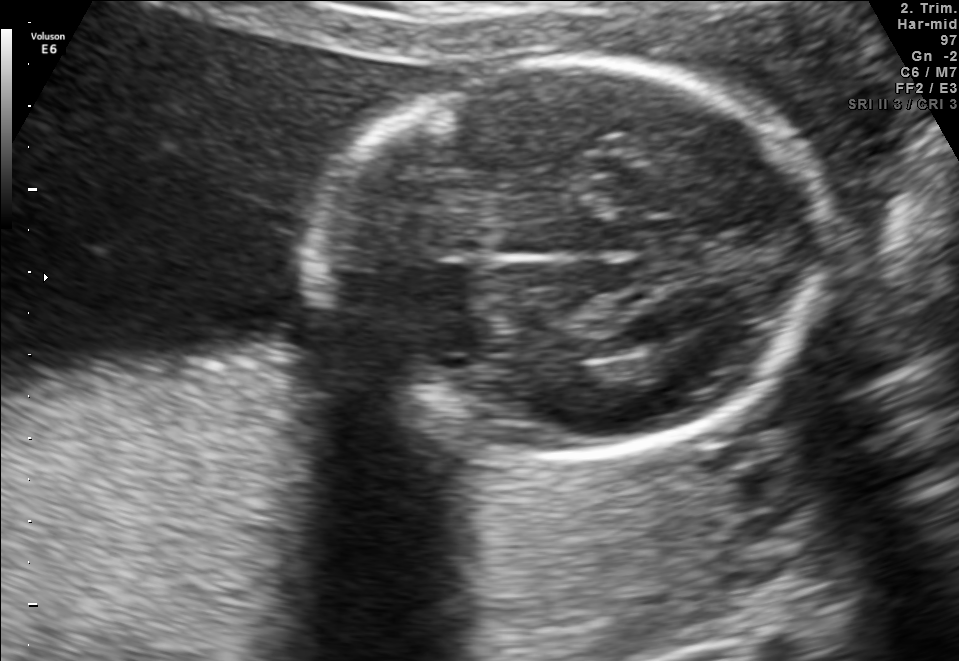
Fetal brain, trans-thalamic plane. Locate the fetal head and, if visible, the cavum septum pellucidum (CSP) and lateral ventricle (LV). Give bounding boxes as [x1,y1,x2,y2].

Head: [302,59,843,460]